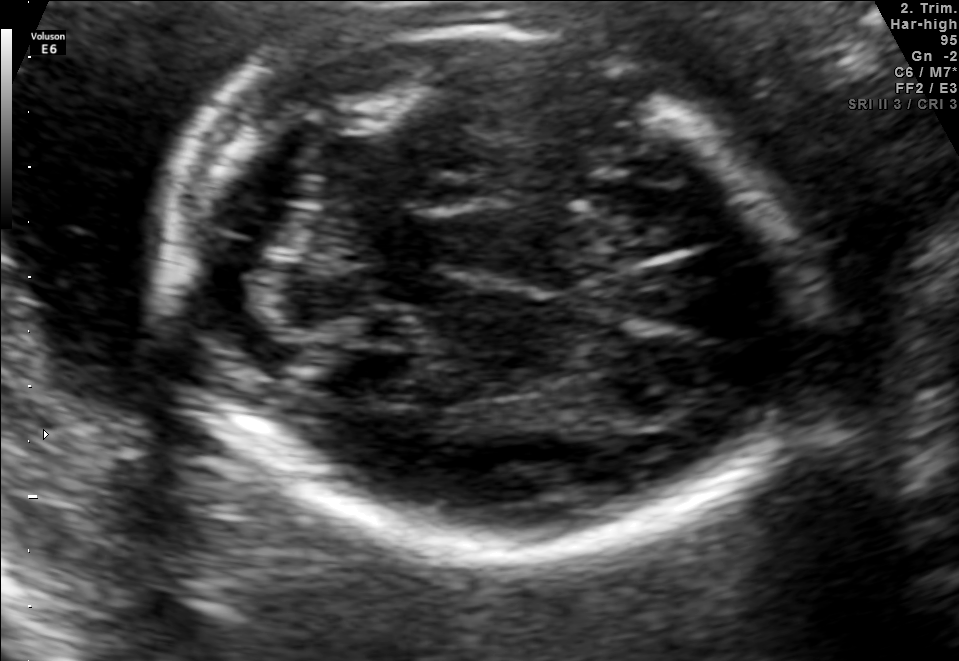
Fetal brain, trans-cerebellum plane. Locate the fetal head.

Head: [159,20,792,557]